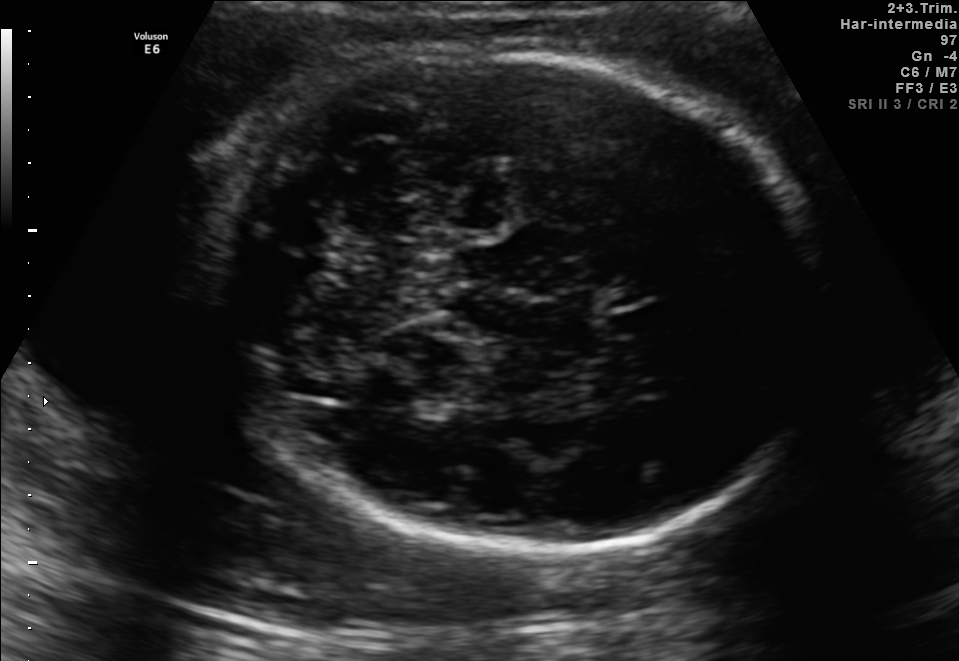
Fetal brain, trans-cerebellum plane. Give [x1,y1,x2,y2] bounding boxes for each visible structure among: fetal head, CSP, LV.

Head: [220,53,823,552]